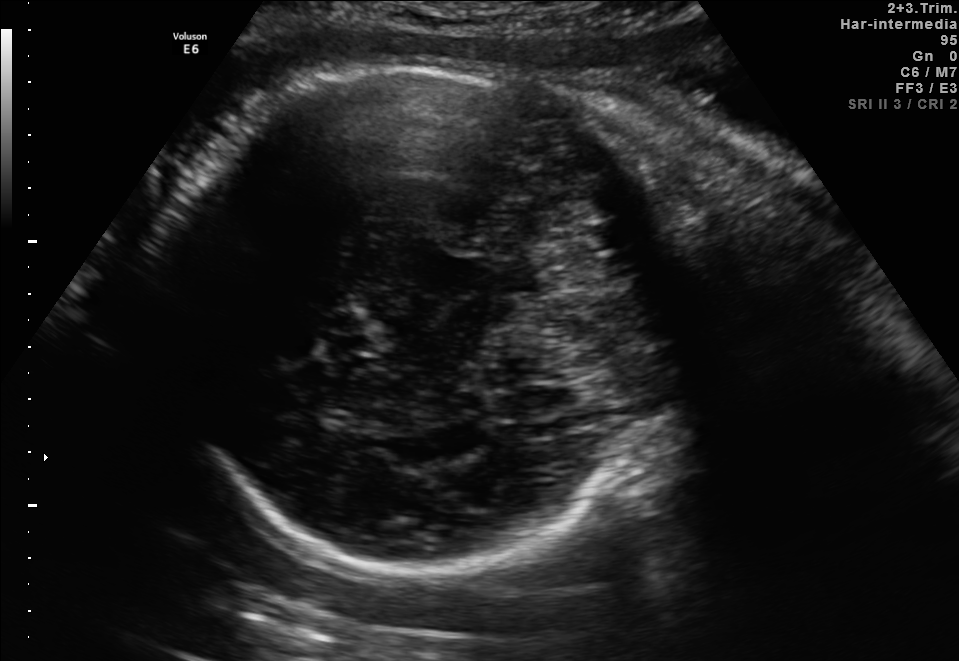
Fetal brain, trans-cerebellum plane. Where is the fetal head?

Head bounding box: [165,62,672,571]